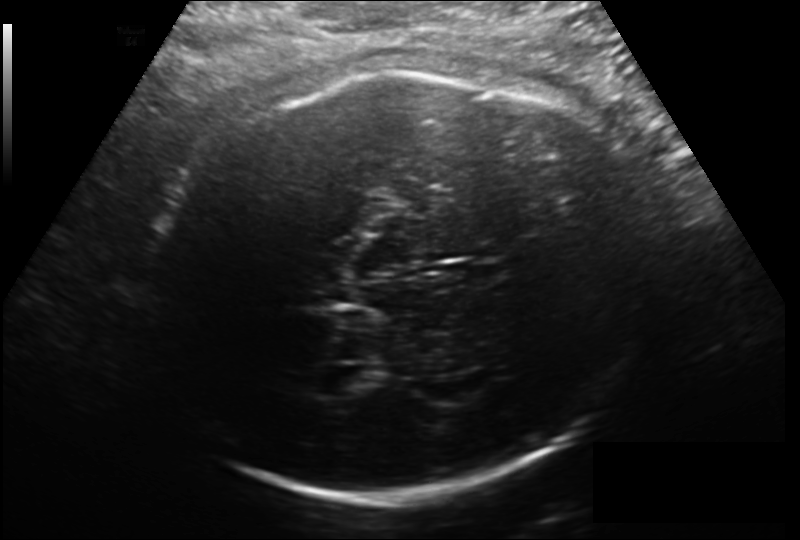
Measure the fetal head circumference shown in this ultrasound image. Image width: 164.8 mm.

Head circumference: 314.1 mm.